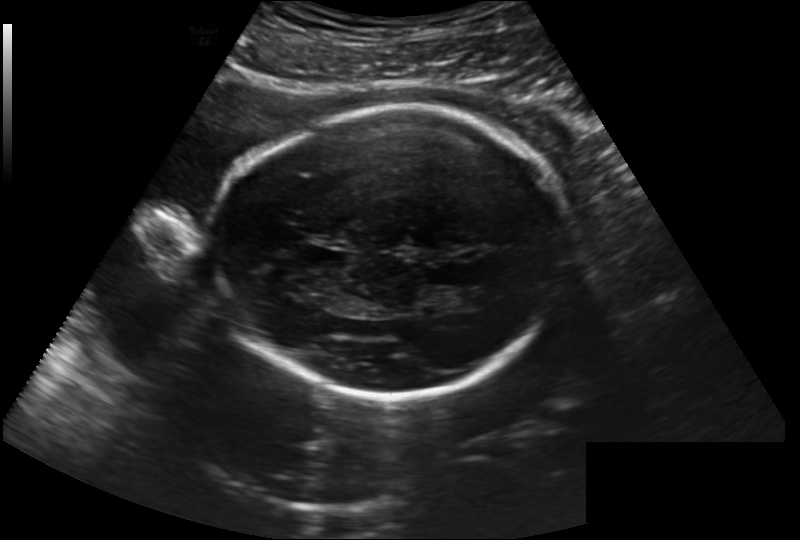
Estimate the fetal head circumference from this 2D ultrasound. Image width: 177.2 mm.

Head circumference: 230.1 mm.